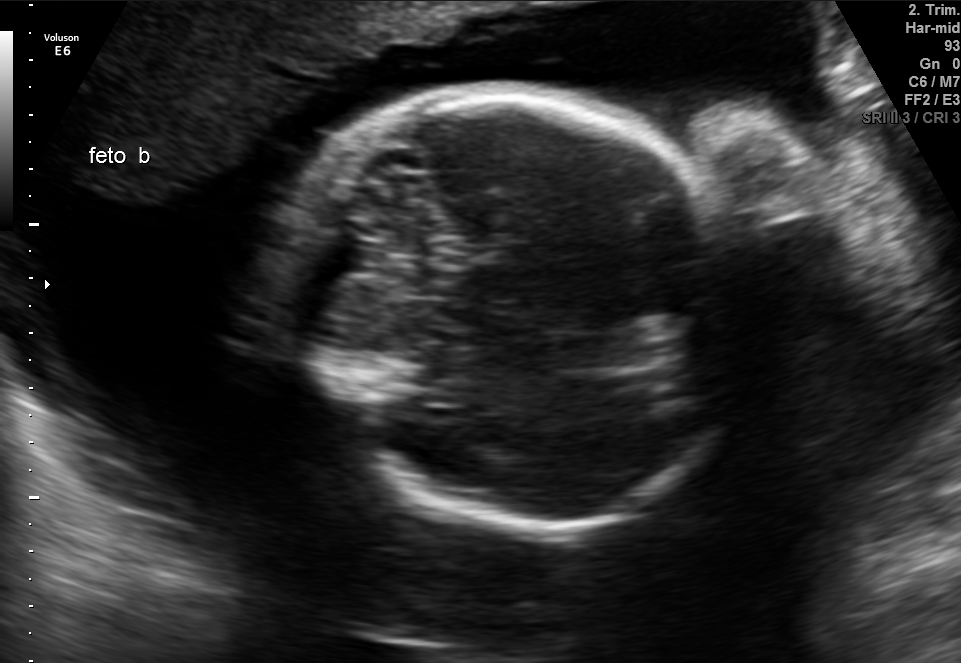
Fetal brain, trans-cerebellum plane. Locate the fetal head.

Head: [286,88,750,527]